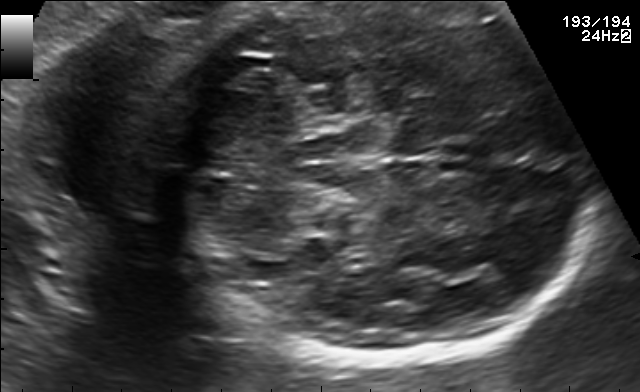
In this fetal brain, trans-cerebellum plane, give bounding boxes for the head outline, cavum septum pellucidum (CSP), and lateral ventricle (LV), where visible.

Head: [176,2,584,369]